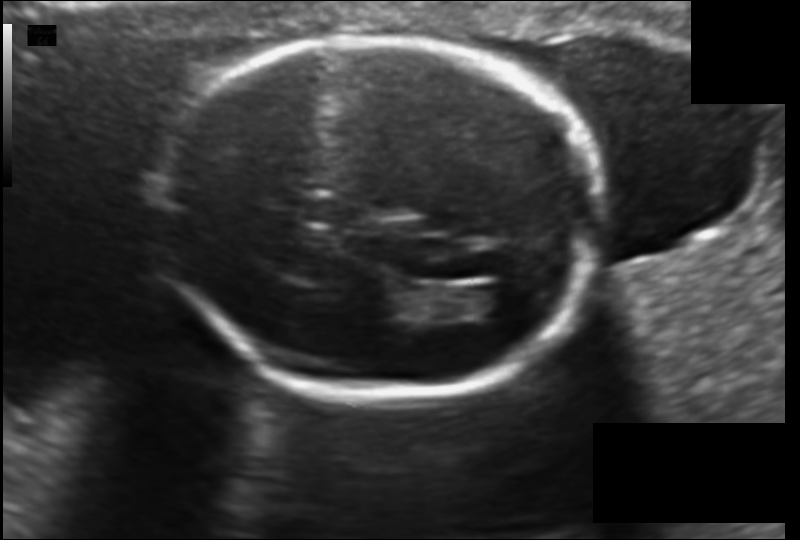
Fetal head ultrasound. Image width: 104.2 mm. Give [x1,y1,x2,y2] bounding boxes for each visible structure among: fetal head, CSP, LV.

Head: [158,39,598,398]
CSP: [298,189,350,228]
Lateral ventricle: [469,284,521,320]